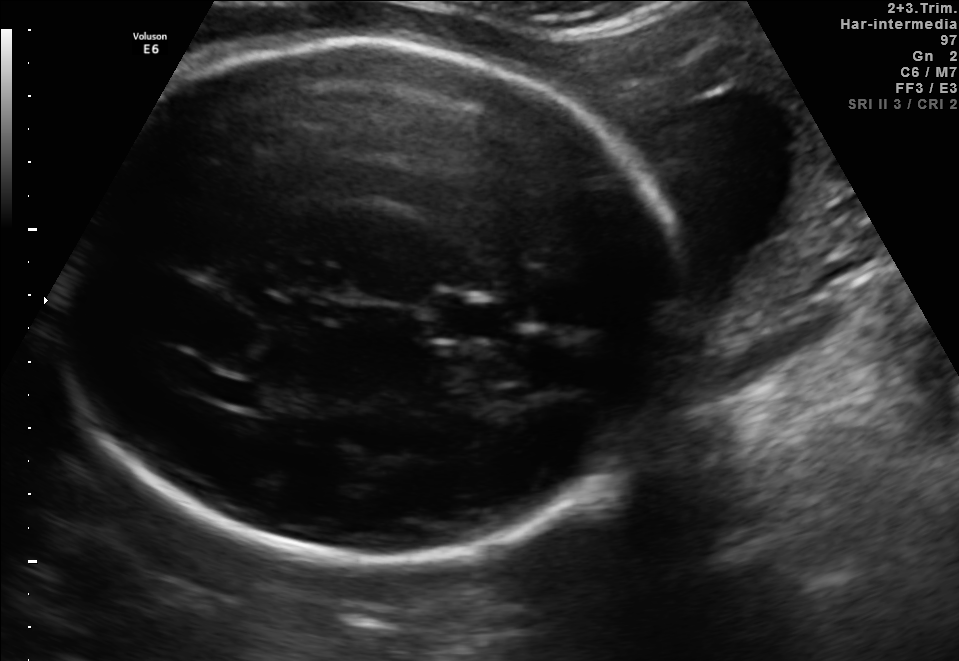
Fetal brain, trans-thalamic plane. Locate the fetal head and, if visible, the cavum septum pellucidum (CSP) and lateral ventricle (LV). Give bounding boxes as [x1,y1,x2,y2].

Head: [48,42,695,557]
CSP: [434,305,511,337]
Lateral ventricle: [210,374,264,410]